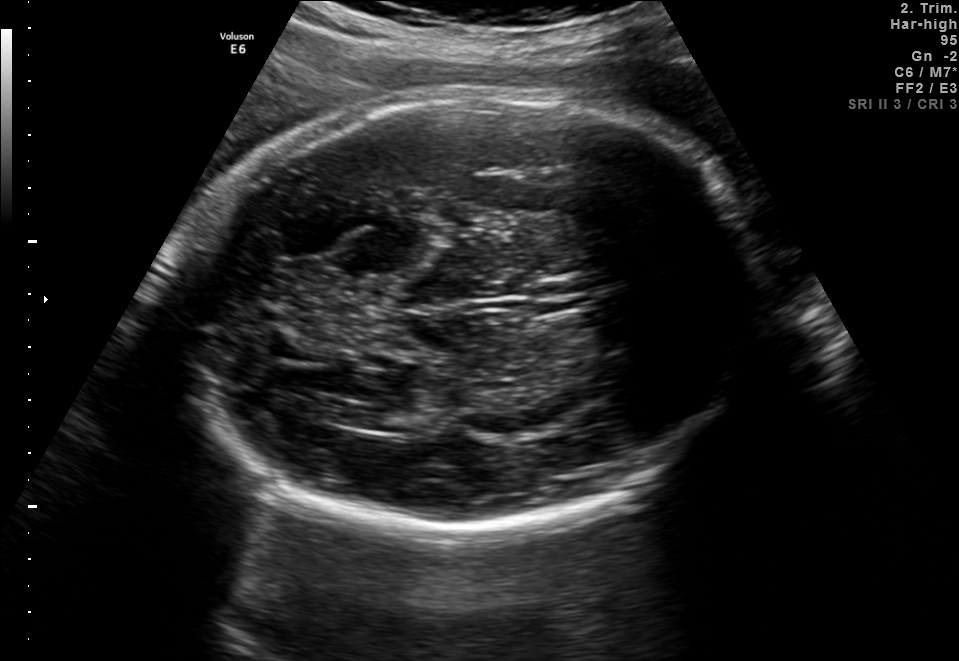
In this fetal brain, trans-ventricular plane, give the bounding box of the cavum septum pellucidum.

[524,272,603,318]